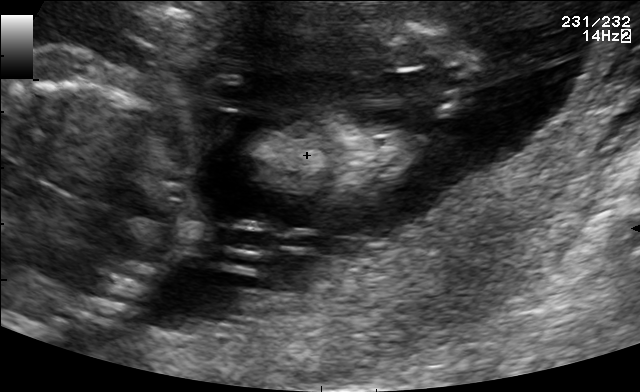
Classify this ultrasound image as one of these — fetal abdomen, fetal brain, fetal femur, fetal thorax, maternal cervix, or other. If it's fetal brain and one of the three standard brain planes (trans-thalamic, trans-cerebellum, trans-ventricular), name which.

Other